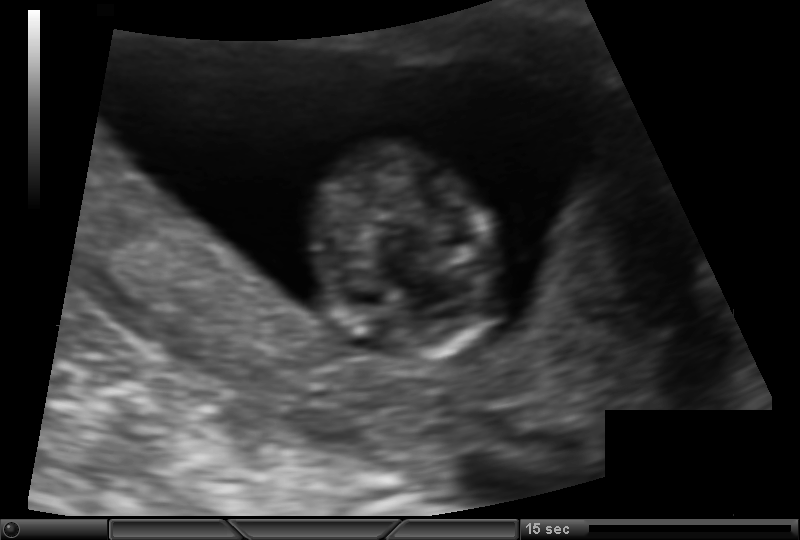
In this fetal head ultrasound, give the bounding box of the fetal head. Image width: 84.2 mm.

[309,142,502,364]